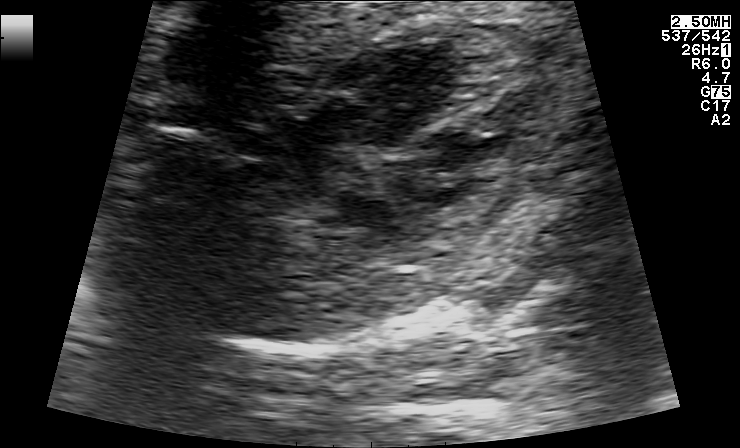
Which standard ultrasound plane is shown: fetal abdomen, fetal brain, fetal femur, fetal thorax, maternal cervix, or other? If it's fetal brain and one of the three standard brain planes (trans-thalamic, trans-cerebellum, trans-ventricular), name which.

Fetal thorax